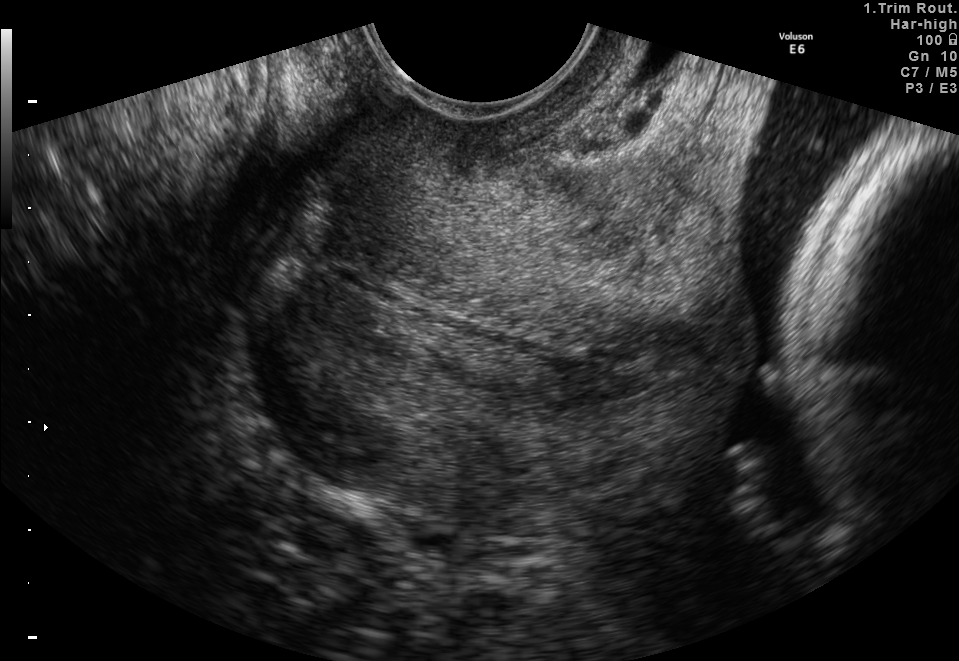
Classify this ultrasound image as one of these — fetal abdomen, fetal brain, fetal femur, fetal thorax, maternal cervix, or other. If it's fetal brain and one of the three standard brain planes (trans-thalamic, trans-cerebellum, trans-ventricular), name which.

Maternal cervix